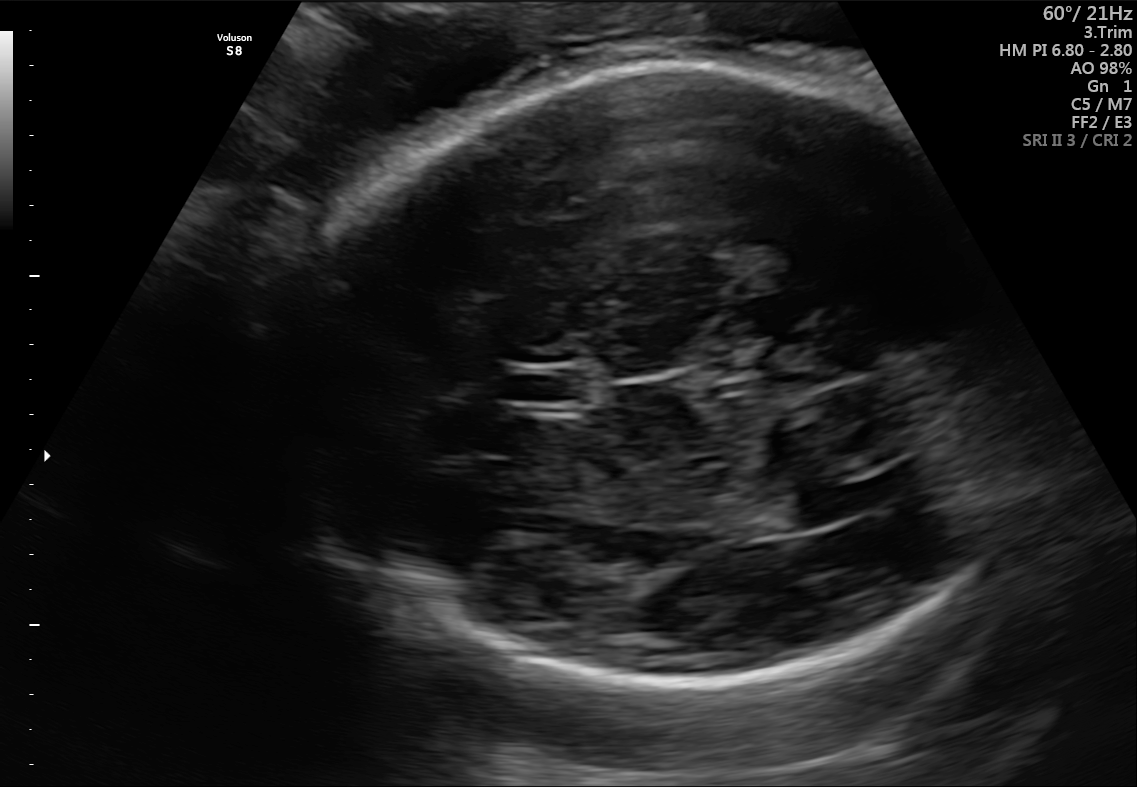
Fetal brain, trans-thalamic plane. Locate the lateral ventricle.

Lateral ventricle: [766,472,877,536]